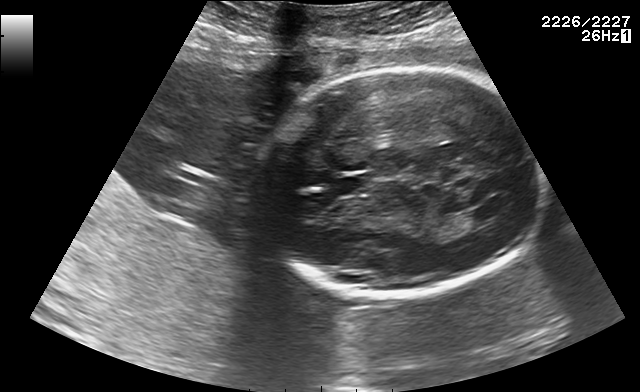
In this fetal brain, trans-ventricular plane, give the bounding box of the lateral ventricle.

[467,199,509,229]